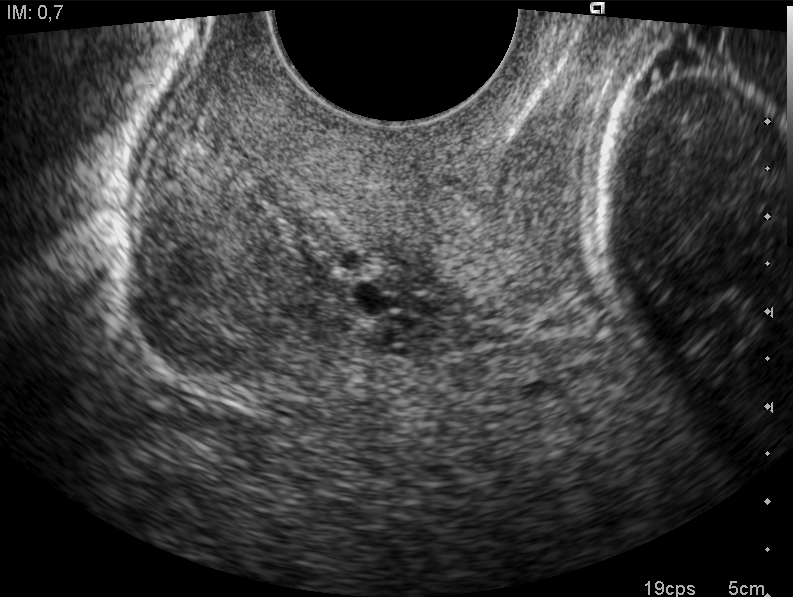
Classify this ultrasound image as one of these — fetal abdomen, fetal brain, fetal femur, fetal thorax, maternal cervix, or other. If it's fetal brain and one of the three standard brain planes (trans-thalamic, trans-cerebellum, trans-ventricular), name which.

Maternal cervix